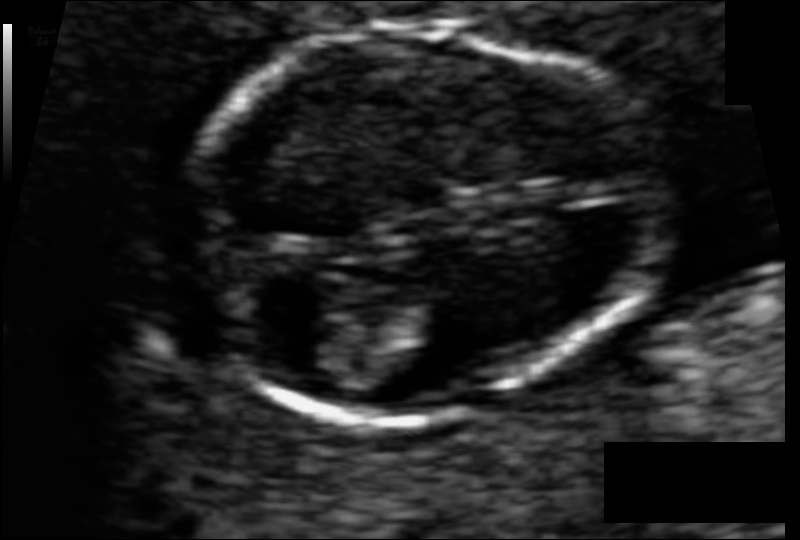
In this fetal head ultrasound, give the bounding box of the fetal head. Image width: 43.8 mm.

[185,18,652,419]